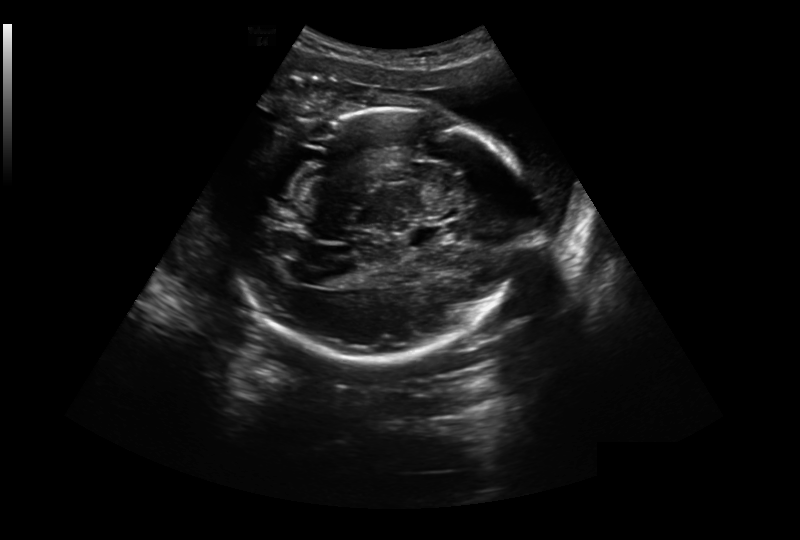
What is the fetal head circumference? Image width is 243.0 mm.

270.5 mm